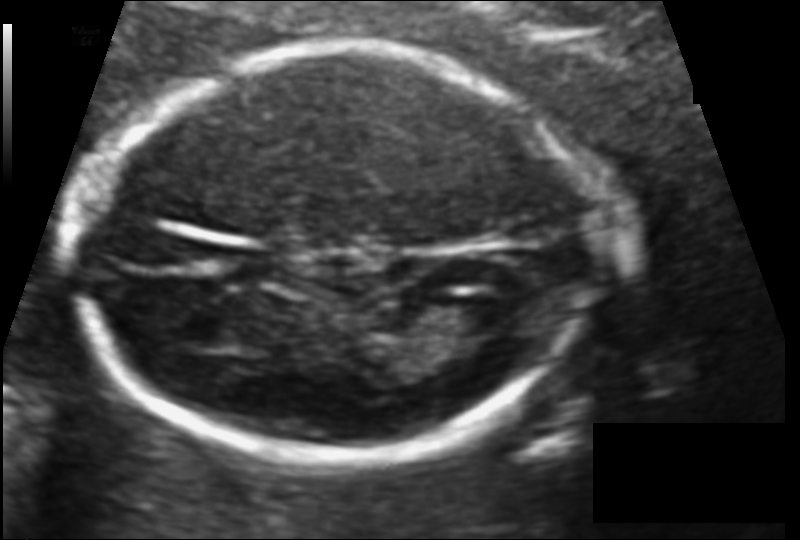
Fetal head ultrasound. Image width: 81.3 mm. Locate the fetal head.

Head: [76,49,587,463]